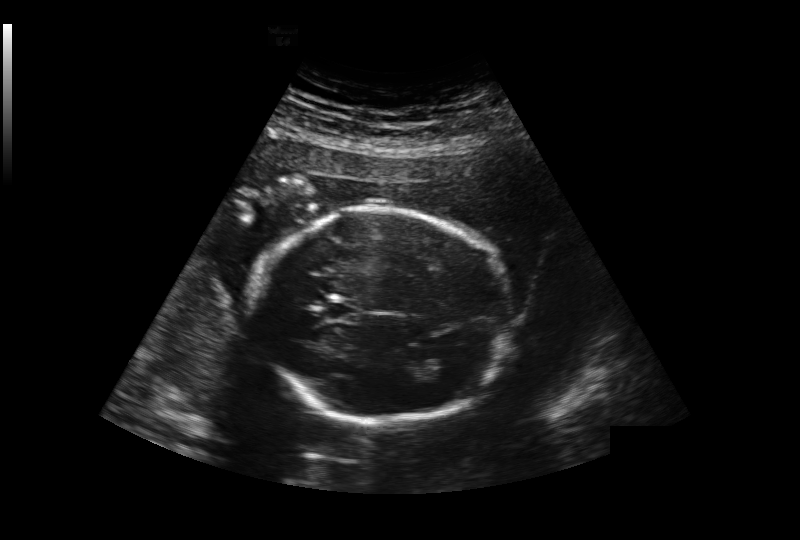
Measure the fetal head circumference shown in this ultrasound image. Image width: 191.2 mm.

Head circumference: 186.2 mm.